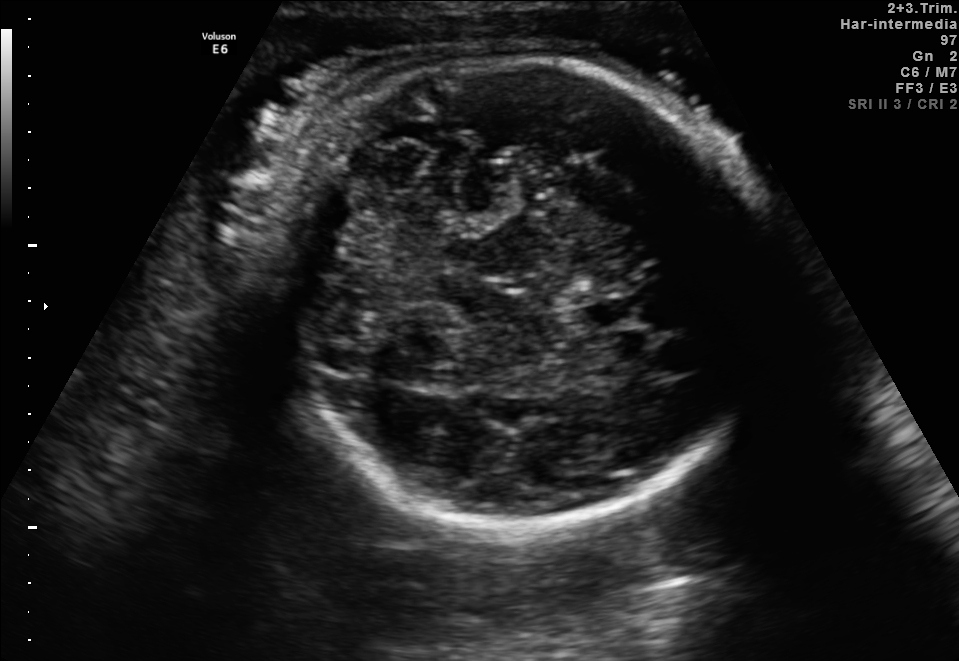
Fetal brain, trans-cerebellum plane. Where is the fetal head?

Head bounding box: [247,59,776,526]